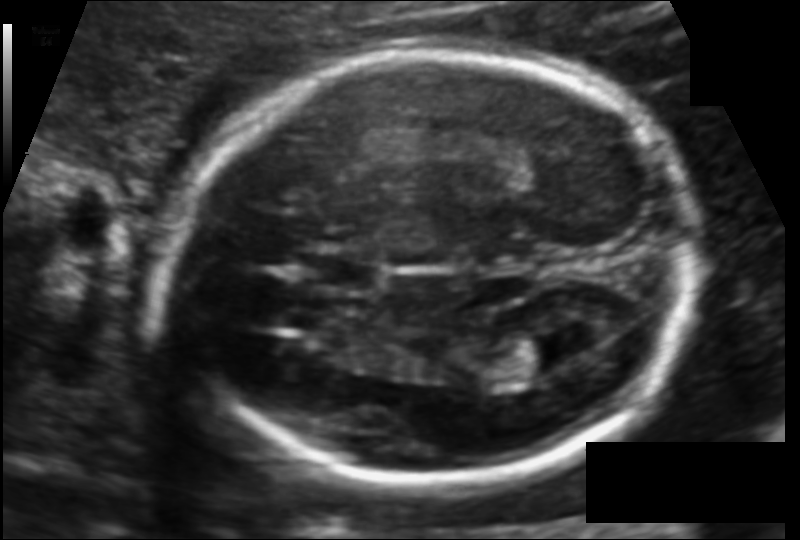
In this fetal head ultrasound, give bounding boxes for the head outline, cavum septum pellucidum (CSP), and lateral ventricle (LV), where visible. Image width: 90.0 mm.

Head: [160,51,698,484]
CSP: [298,250,386,294]
Lateral ventricle: [492,336,577,380]